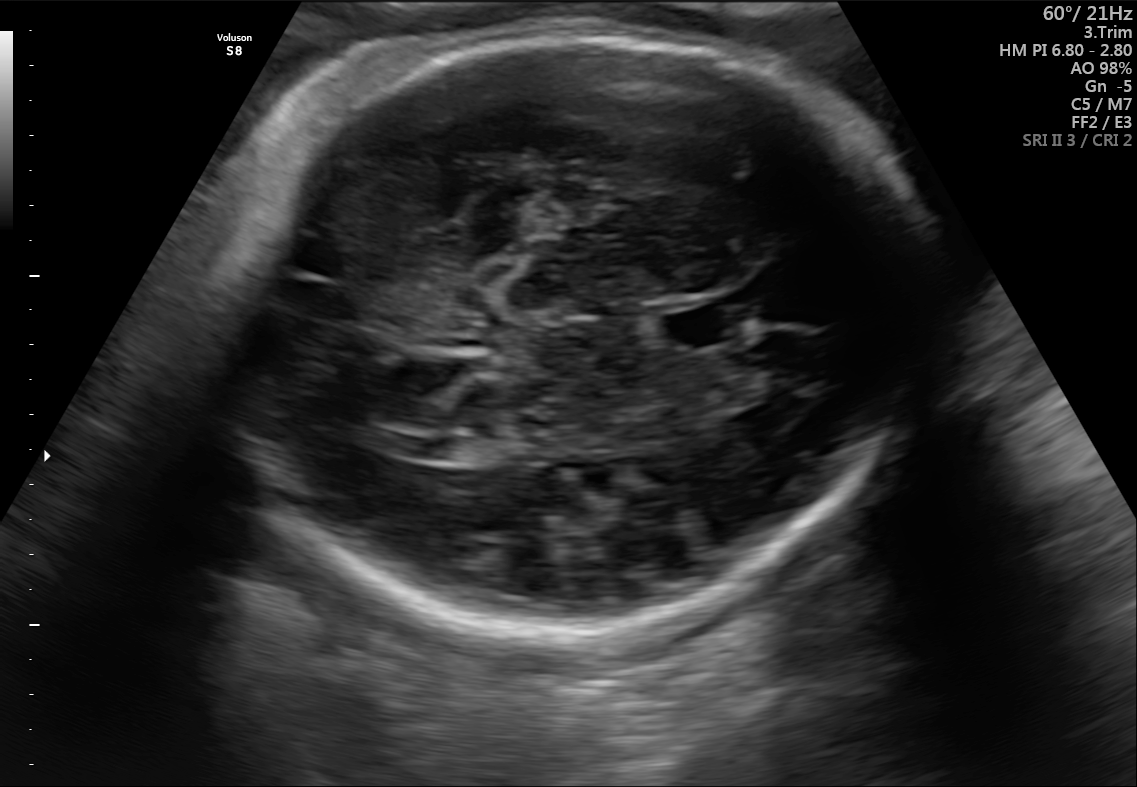
Fetal brain, trans-thalamic plane. Locate the cavum septum pellucidum.

CSP: [654,294,751,359]